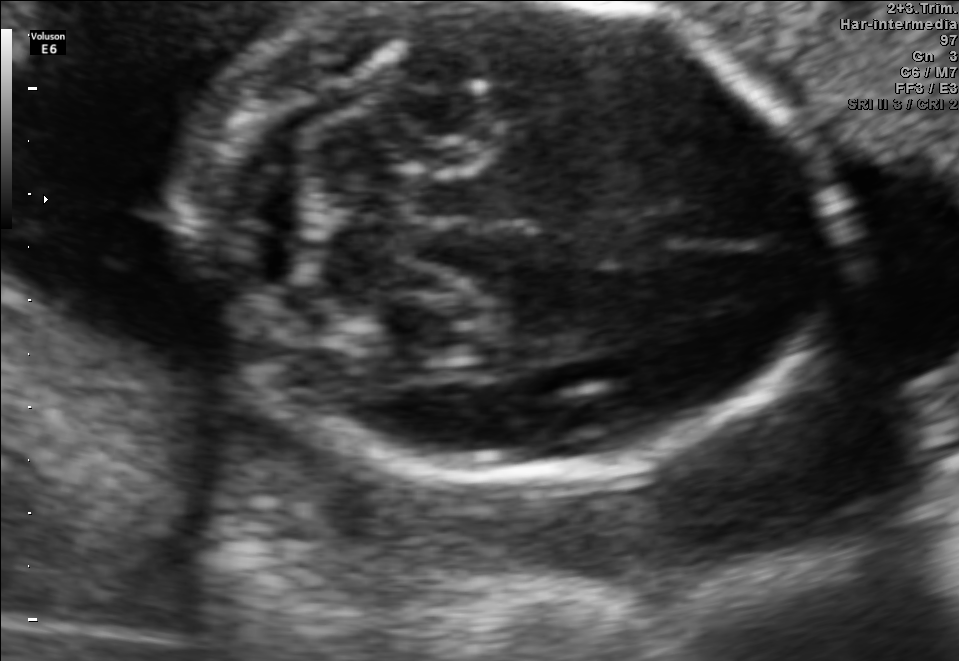
In this fetal brain, trans-cerebellum plane, give the bounding box of the fetal head.

[174,4,841,469]